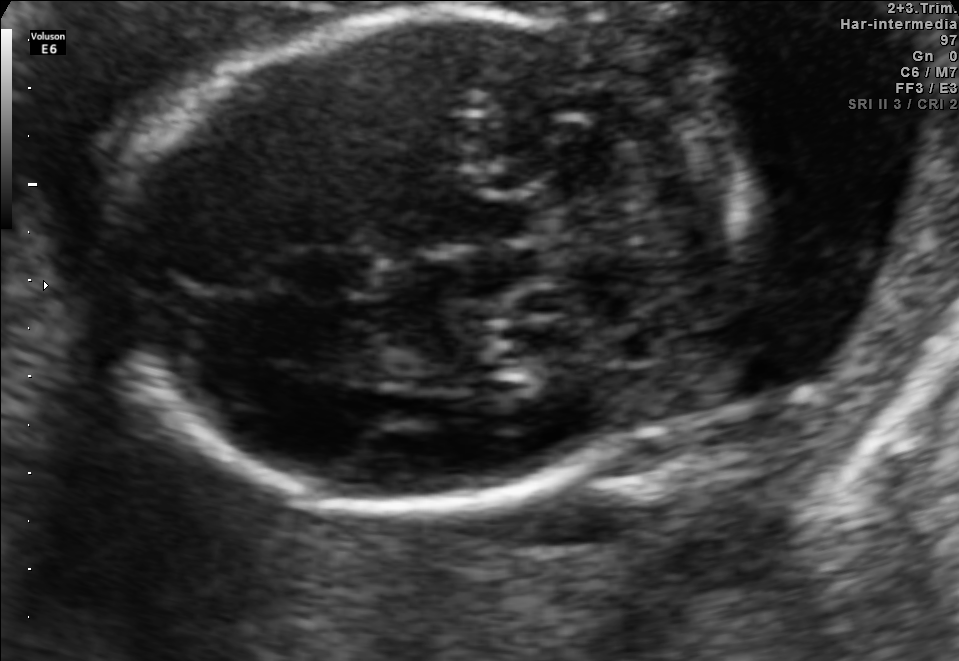
Fetal brain, trans-cerebellum plane. Where is the fetal head?

Head bounding box: [108,9,753,506]